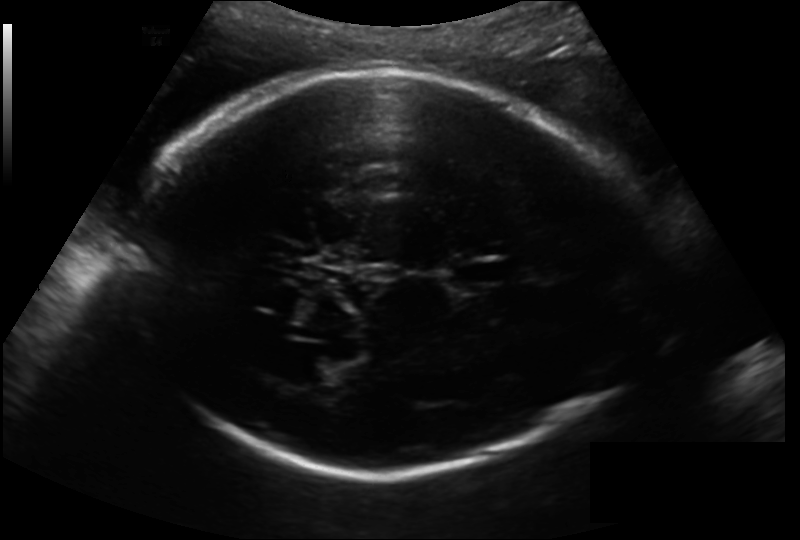
Fetal head ultrasound. Image width: 154.5 mm. Where is the lateral ventricle?

Lateral ventricle bounding box: [290,355,342,385]